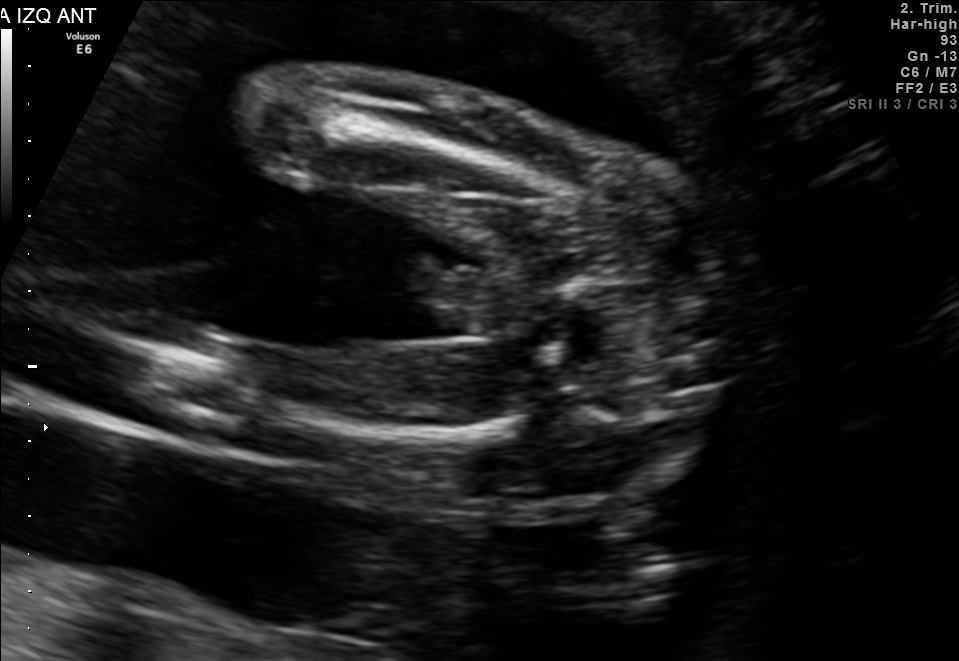
Classify this ultrasound image as one of these — fetal abdomen, fetal brain, fetal femur, fetal thorax, maternal cervix, or other. If it's fetal brain and one of the three standard brain planes (trans-thalamic, trans-cerebellum, trans-ventricular), name which.

Fetal femur